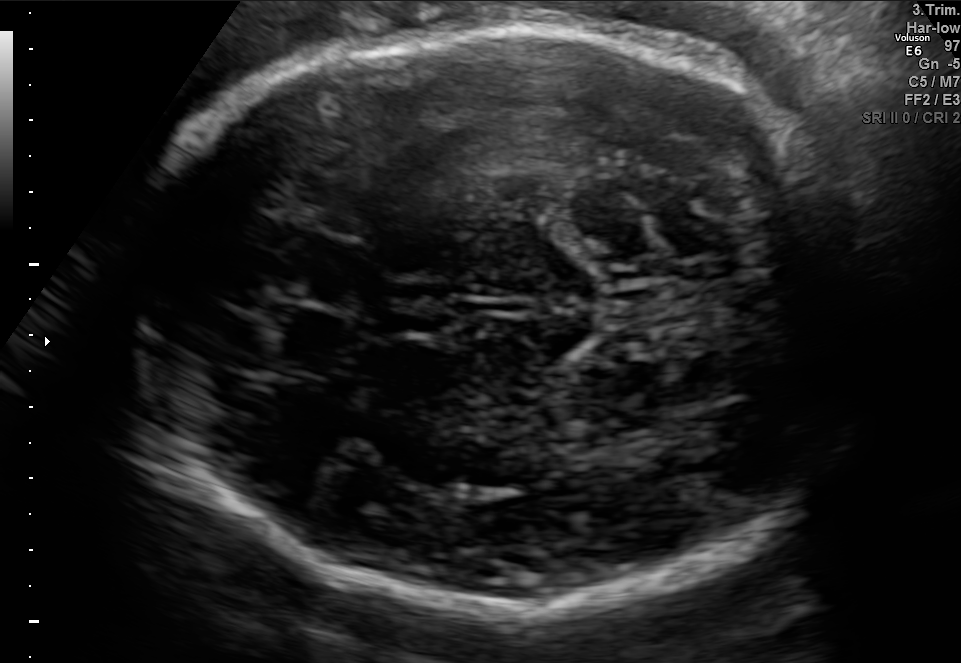
Fetal brain, trans-thalamic plane. Where is the fetal head?

Head bounding box: [126,26,865,617]